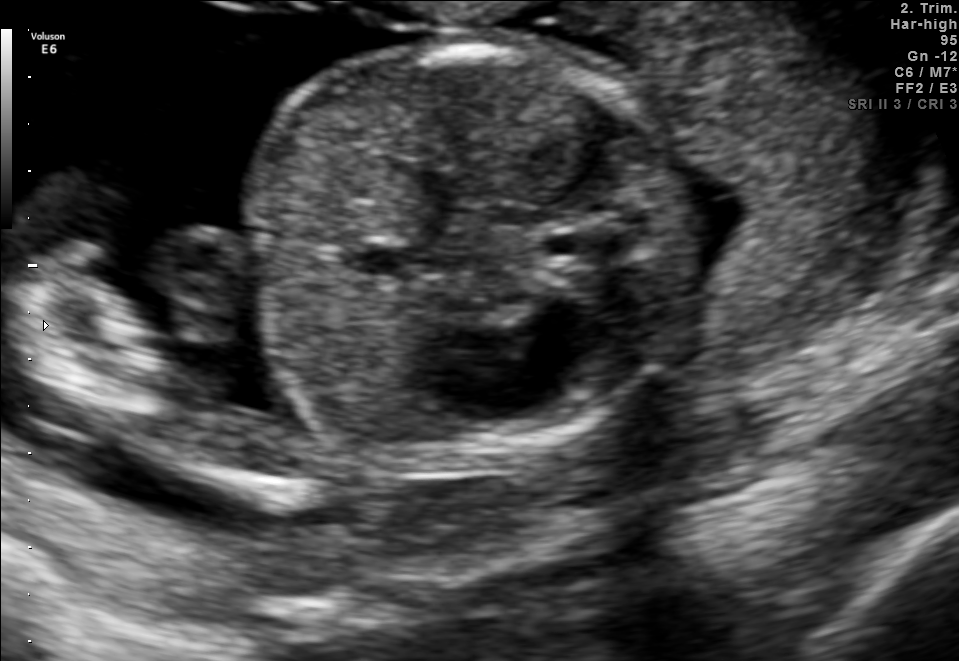
Identify the standard plane in this ultrasound image: fetal abdomen, fetal brain, fetal femur, fetal thorax, maternal cervix, or other. If it's fetal brain and one of the three standard brain planes (trans-thalamic, trans-cerebellum, trans-ventricular), name which.

Fetal abdomen